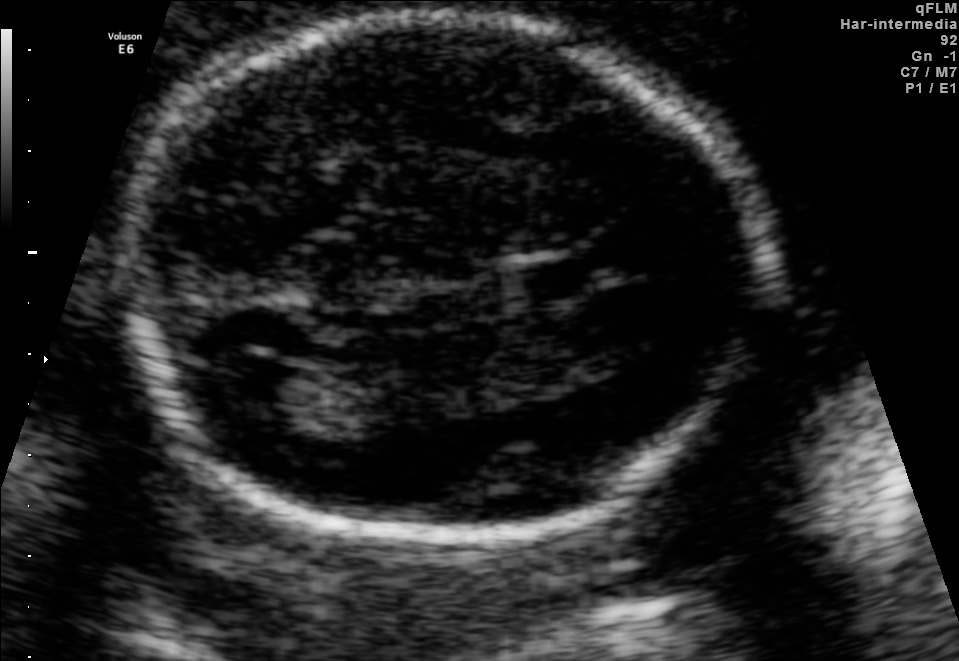
This is a 2D ultrasound frame. Does it show fetal abdomen, fetal brain, fetal femur, fetal thorax, maternal cervix, or other? If it's fetal brain and one of the three standard brain planes (trans-thalamic, trans-cerebellum, trans-ventricular), name which.

Fetal brain (trans-ventricular plane)